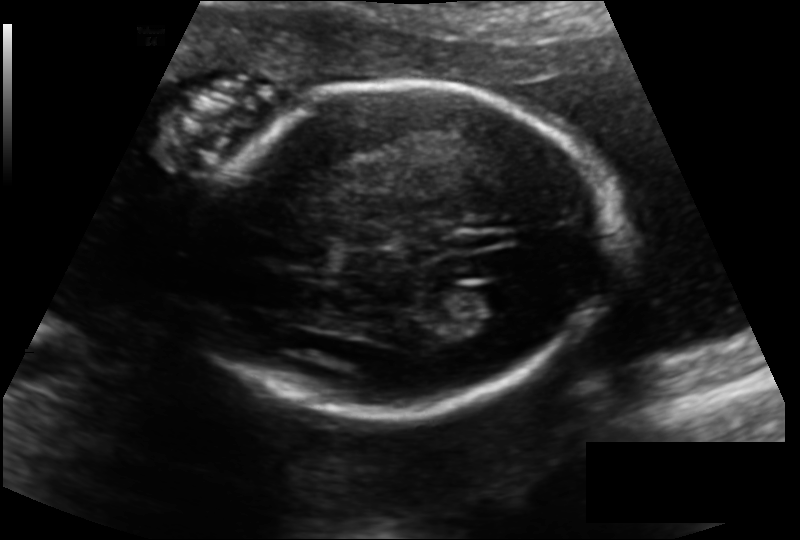
Measure the fetal head circumference shown in this ultrasound image. Image width: 115.4 mm.

Head circumference: 173.8 mm.